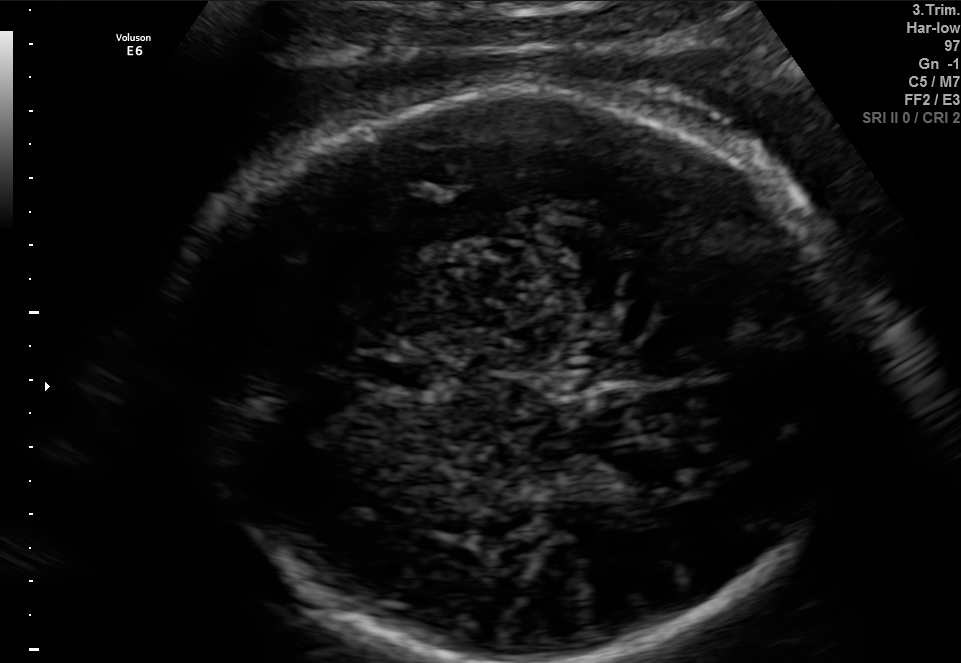
Fetal brain, trans-thalamic plane. Locate the fetal head.

Head: [163,95,864,660]